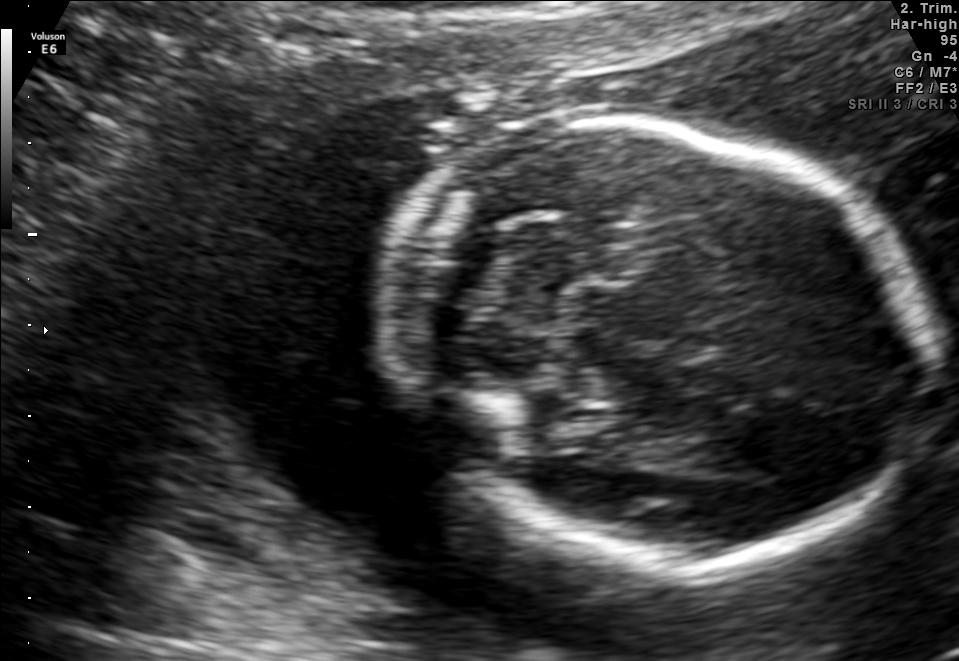
Identify the standard plane in this ultrasound image: fetal abdomen, fetal brain, fetal femur, fetal thorax, maternal cervix, or other. If it's fetal brain and one of the three standard brain planes (trans-thalamic, trans-cerebellum, trans-ventricular), name which.

Fetal brain (trans-cerebellum plane)